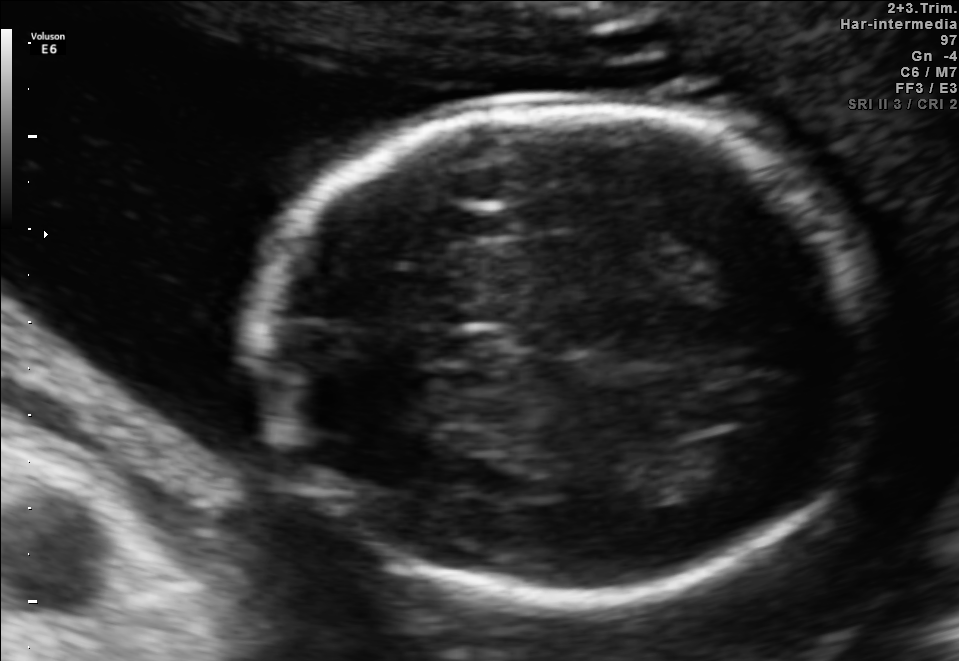
In this fetal brain, trans-ventricular plane, give the bounding box of the fetal head.

[241,98,896,607]